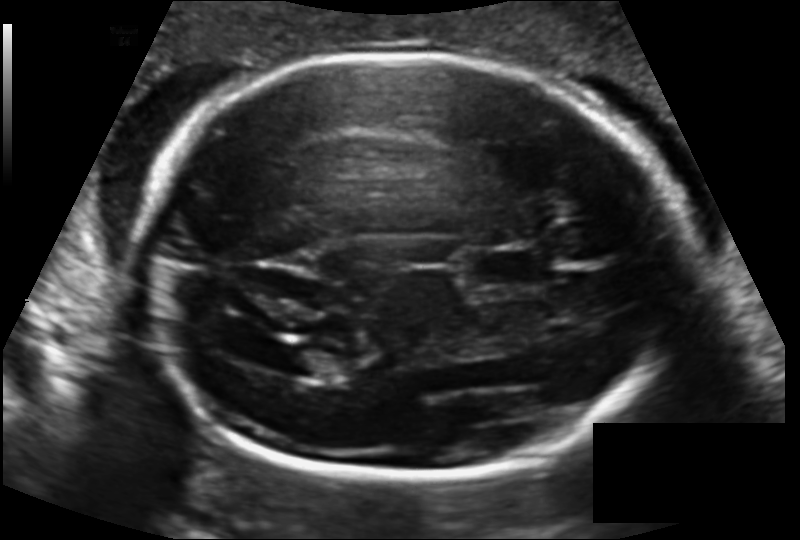
Fetal head ultrasound. Image width: 112.0 mm. Locate the lateral ventricle.

Lateral ventricle: [280,343,341,380]